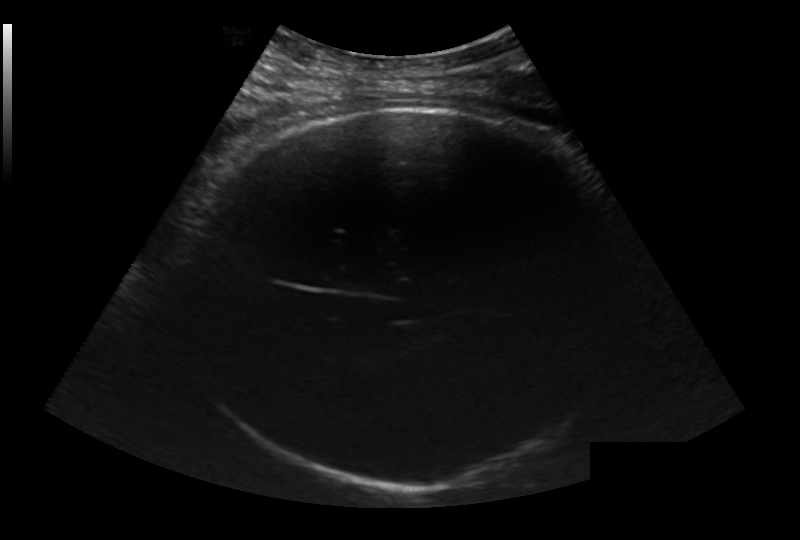
In this fetal head ultrasound, give bounding boxes for the head outline, cavum septum pellucidum (CSP), and lateral ventricle (LV), where visible. Image width: 188.6 mm.

Head: [189,105,619,489]